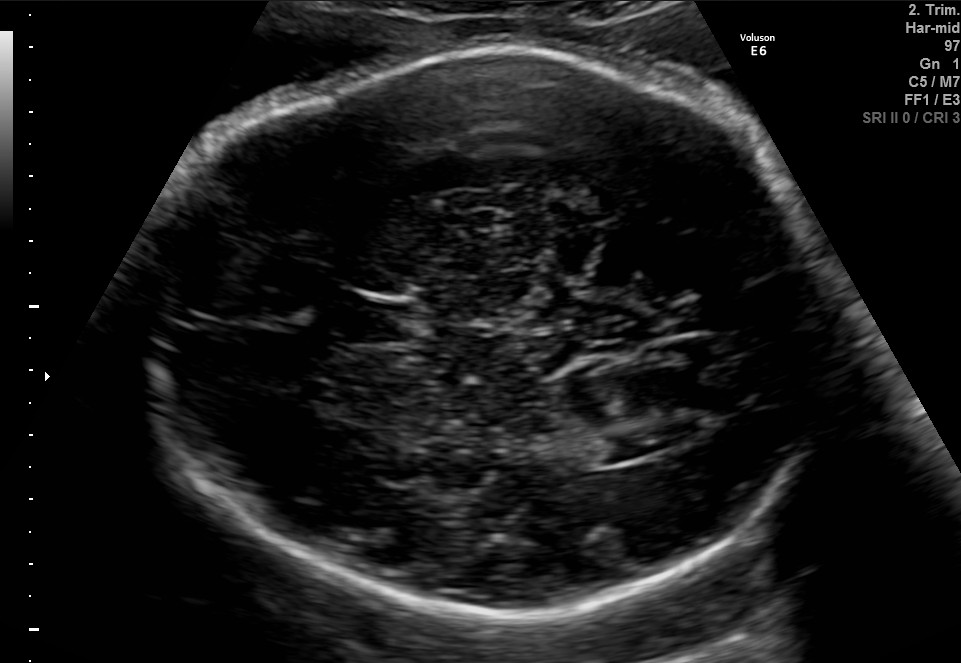
Fetal brain, trans-ventricular plane. Locate the fetal head and, if visible, the cavum septum pellucidum (CSP) and lateral ventricle (LV). Give bounding boxes as [x1,y1,x2,y2].

Head: [138,55,845,620]
CSP: [342,301,410,343]
Lateral ventricle: [600,427,664,463]